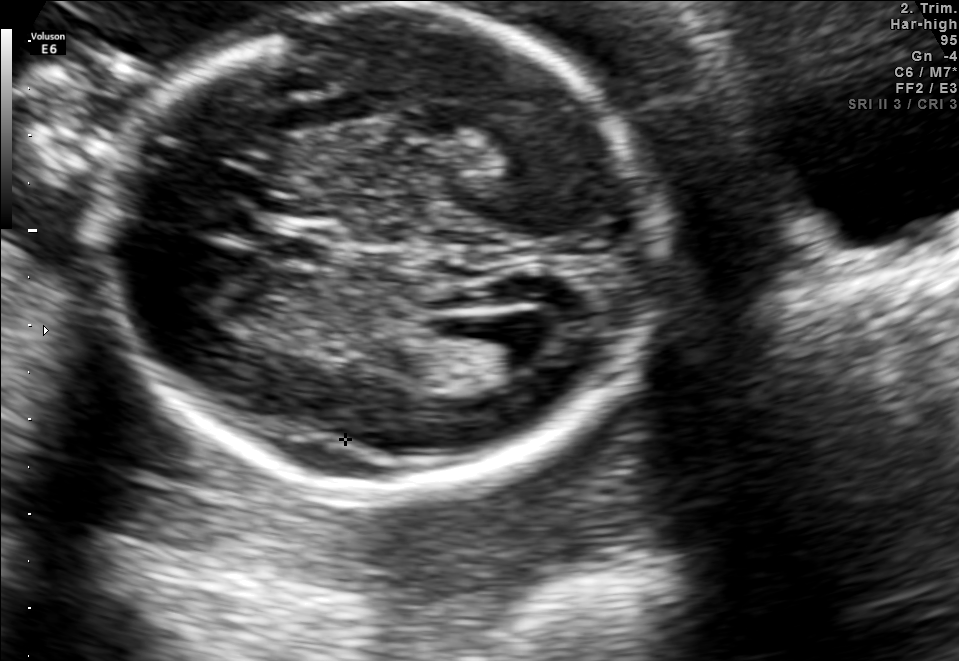
In this fetal brain, trans-ventricular plane, give bounding boxes for the head outline, cavum septum pellucidum (CSP), and lateral ventricle (LV), where visible.

Head: [96,4,673,499]
CSP: [276,232,332,267]
Lateral ventricle: [465,300,565,382]